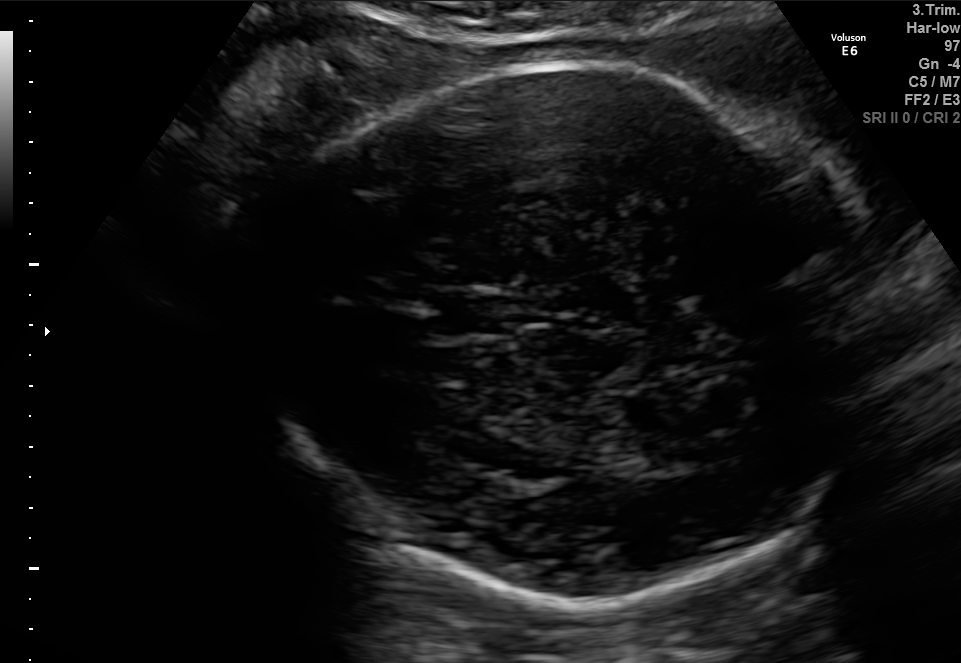
Classify this ultrasound image as one of these — fetal abdomen, fetal brain, fetal femur, fetal thorax, maternal cervix, or other. If it's fetal brain and one of the three standard brain planes (trans-thalamic, trans-cerebellum, trans-ventricular), name which.

Fetal brain (trans-thalamic plane)